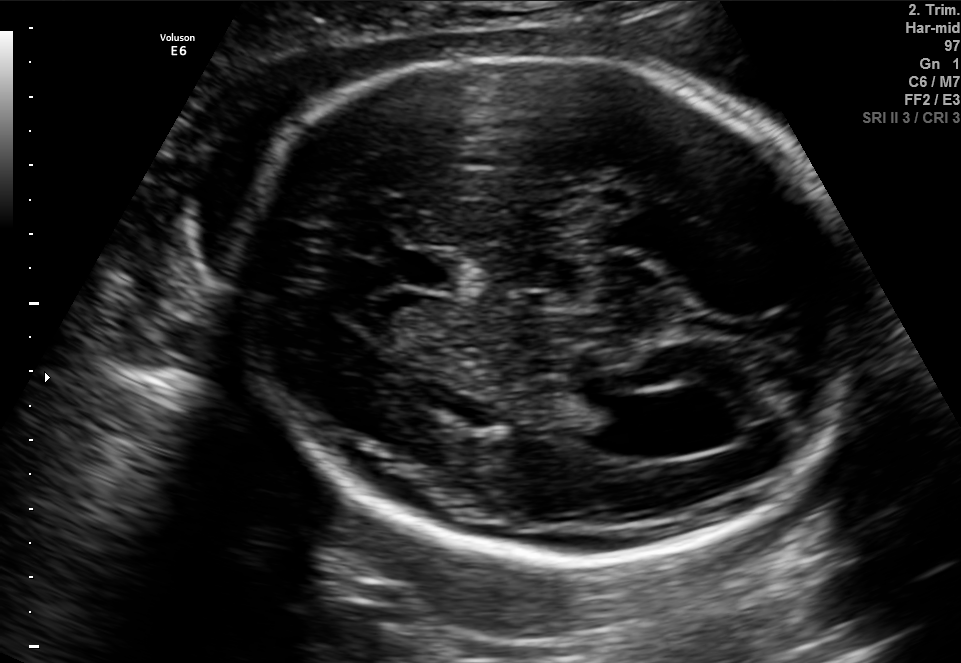
Fetal brain, trans-ventricular plane. Where is the fetal head?

Head bounding box: [221,53,870,564]